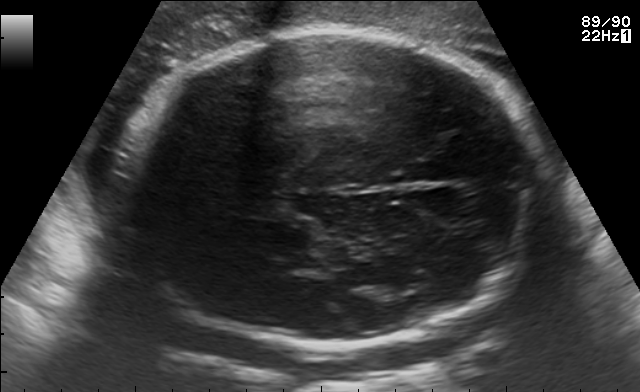
In this fetal brain, trans-thalamic plane, give bounding boxes for the head outline, cavum septum pellucidum (CSP), and lateral ventricle (LV), where visible.

Head: [113,32,533,343]